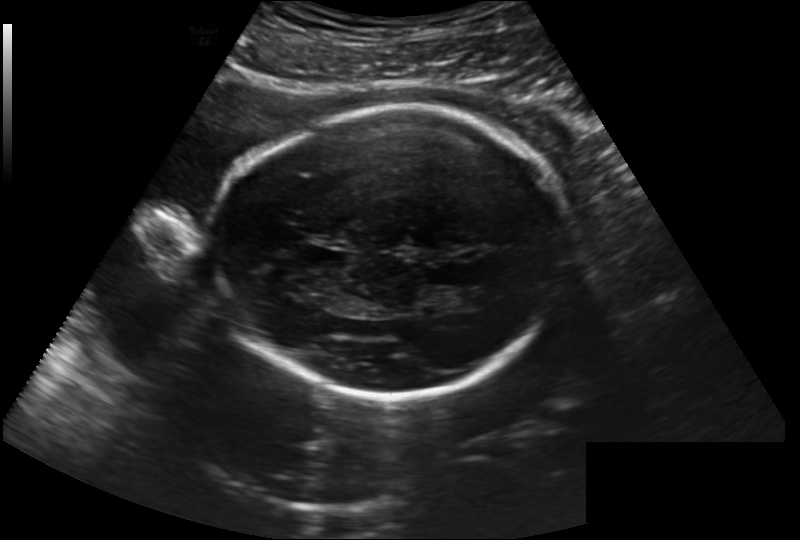
What is the fetal head circumference? Image width is 177.2 mm.

230.1 mm